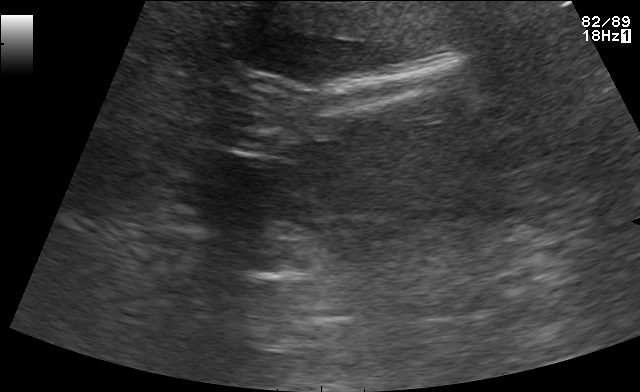
Classify this ultrasound image as one of these — fetal abdomen, fetal brain, fetal femur, fetal thorax, maternal cervix, or other. If it's fetal brain and one of the three standard brain planes (trans-thalamic, trans-cerebellum, trans-ventricular), name which.

Other